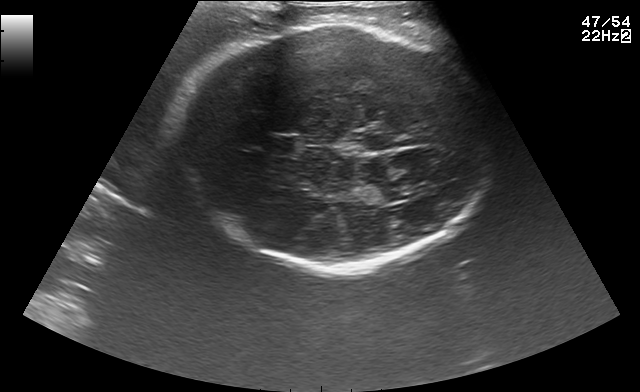
Fetal brain, trans-thalamic plane. Give [x1,y1,x2,y2] bounding boxes for each visible structure among: fetal head, CSP, LV.

Head: [177,23,487,267]
CSP: [266,136,295,153]
Lateral ventricle: [356,175,412,209]